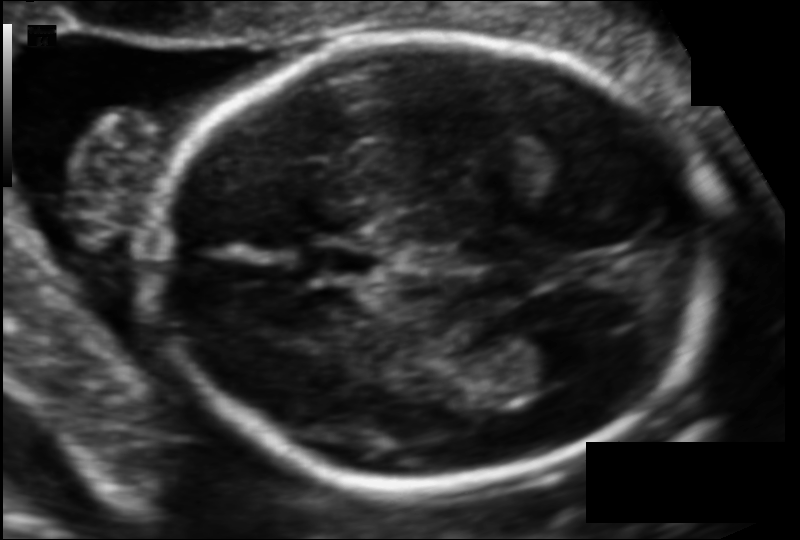
Fetal head ultrasound. Image width: 81.4 mm. Give [x1,y1,x2,y2] bounding boxes for each visible structure among: fetal head, CSP, LV.

Head: [153,34,714,488]
CSP: [310,245,384,279]
Lateral ventricle: [506,309,613,395]